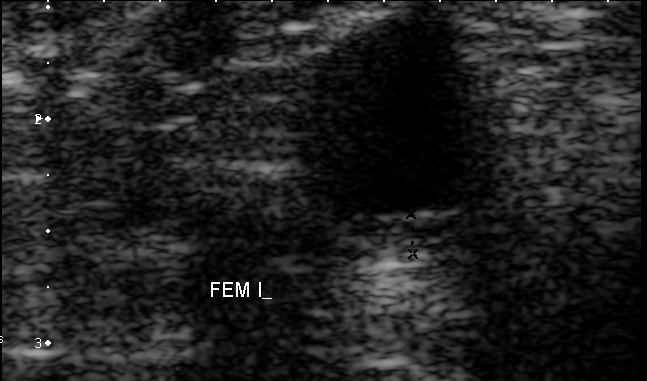
Classify this ultrasound image as one of these — fetal abdomen, fetal brain, fetal femur, fetal thorax, maternal cervix, or other. If it's fetal brain and one of the three standard brain planes (trans-thalamic, trans-cerebellum, trans-ventricular), name which.

Other